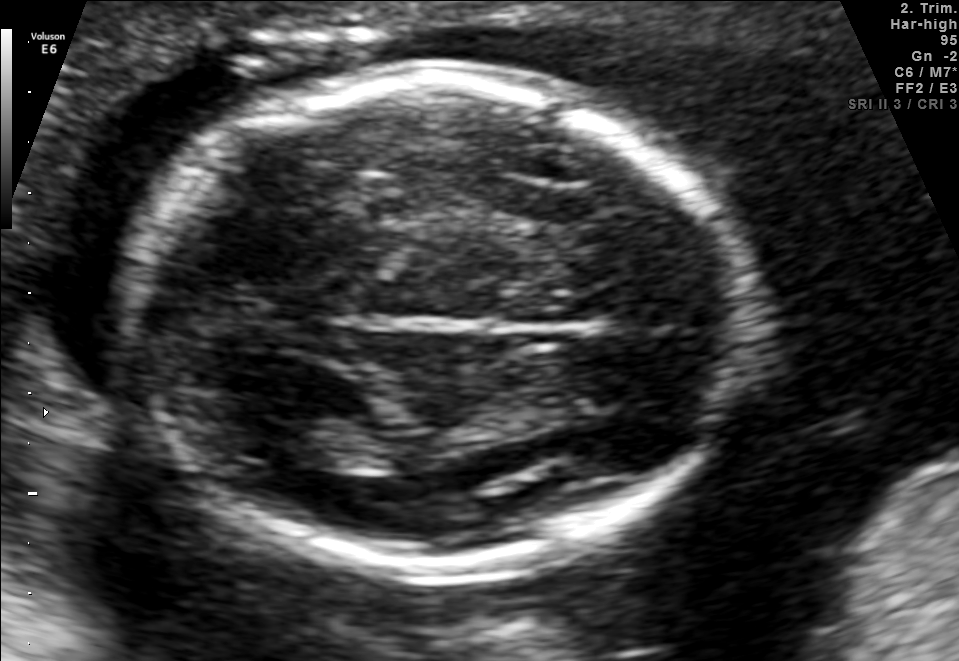
In this fetal brain, trans-thalamic plane, give bounding boxes for the head outline, cavum septum pellucidum (CSP), and lateral ventricle (LV), where visible.

Head: [119,76,750,569]
Lateral ventricle: [245,413,345,473]